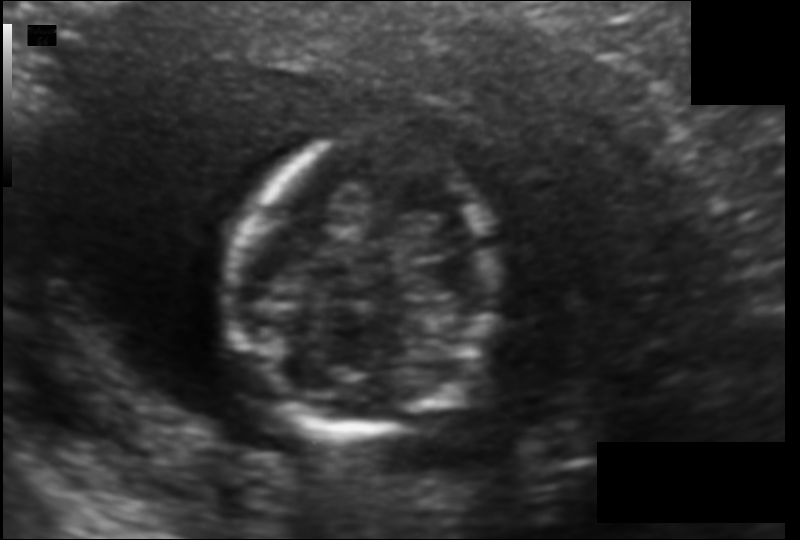
From this fetal ultrasound, estimate the head circumference (image width 83.0 mm).

Head circumference: 97.5 mm.